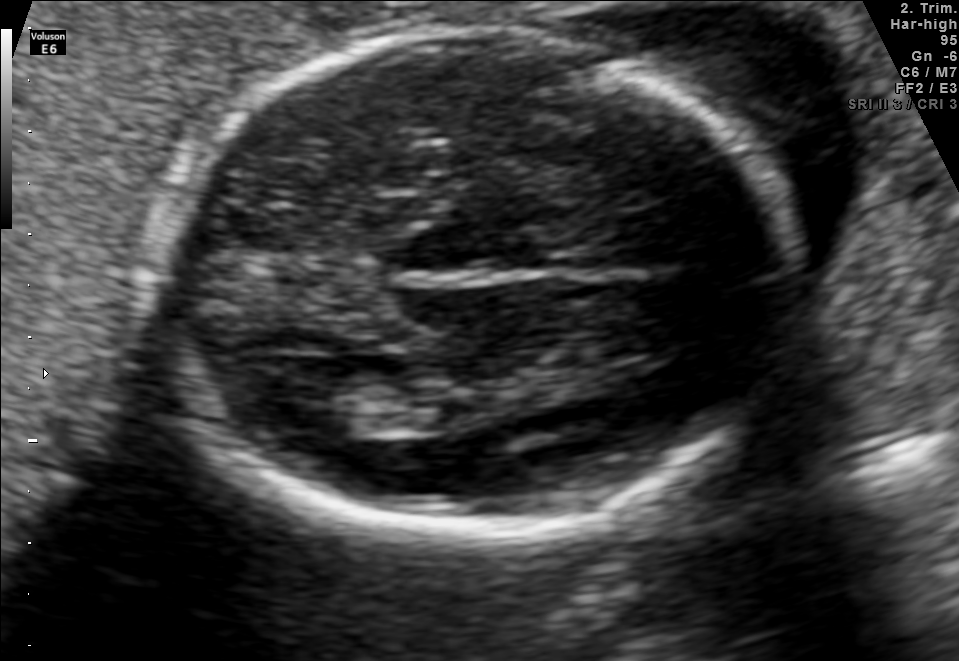
Fetal brain, trans-thalamic plane. Give [x1,y1,x2,y2] bounding boxes for each visible structure among: fetal head, CSP, LV.

Head: [157,32,802,531]
Lateral ventricle: [276,376,387,438]